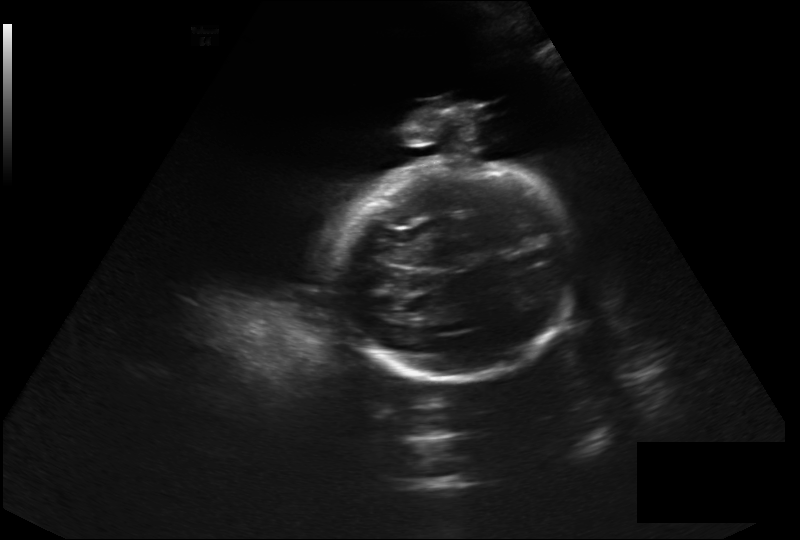
In this fetal head ultrasound, give the bounding box of the fetal head. Image width: 261.1 mm.

[330,159,574,382]